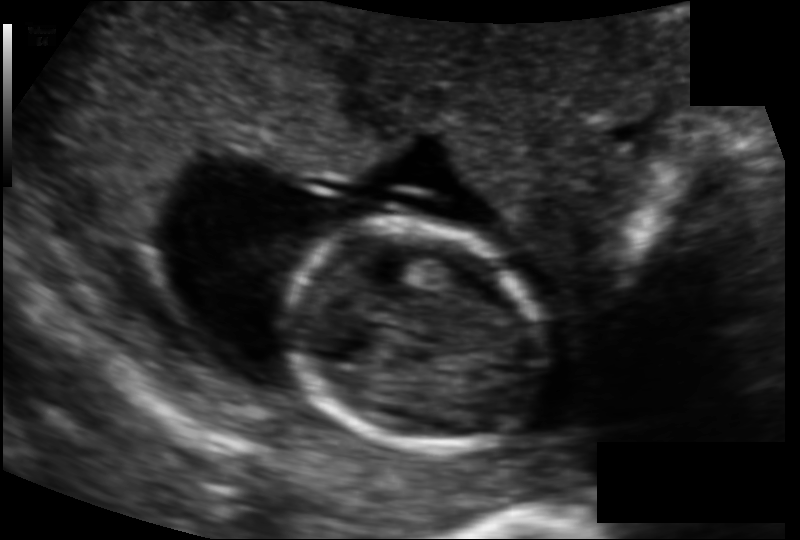
Estimate the fetal head circumference from this 2D ultrasound. Image width: 91.0 mm.

Head circumference: 90.8 mm.